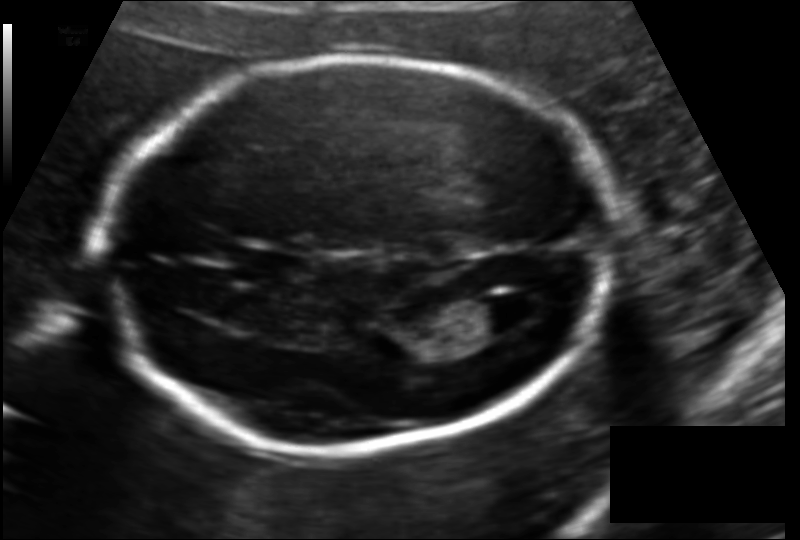
Fetal head ultrasound. Image width: 101.5 mm. Locate the fetal head and, if visible, the cavum septum pellucidum (CSP) and lateral ventricle (LV). Give bounding boxes as [x1,y1,x2,y2].

Head: [103,59,609,450]
CSP: [228,245,308,284]
Lateral ventricle: [459,292,520,344]